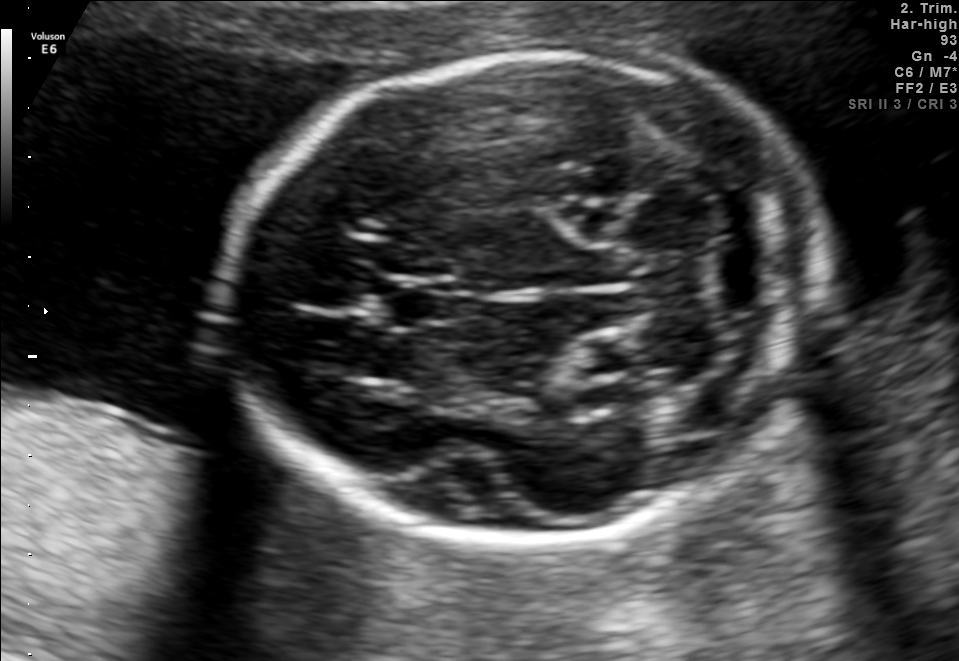
Fetal brain, trans-cerebellum plane. Where is the fetal head?

Head bounding box: [228,54,819,539]